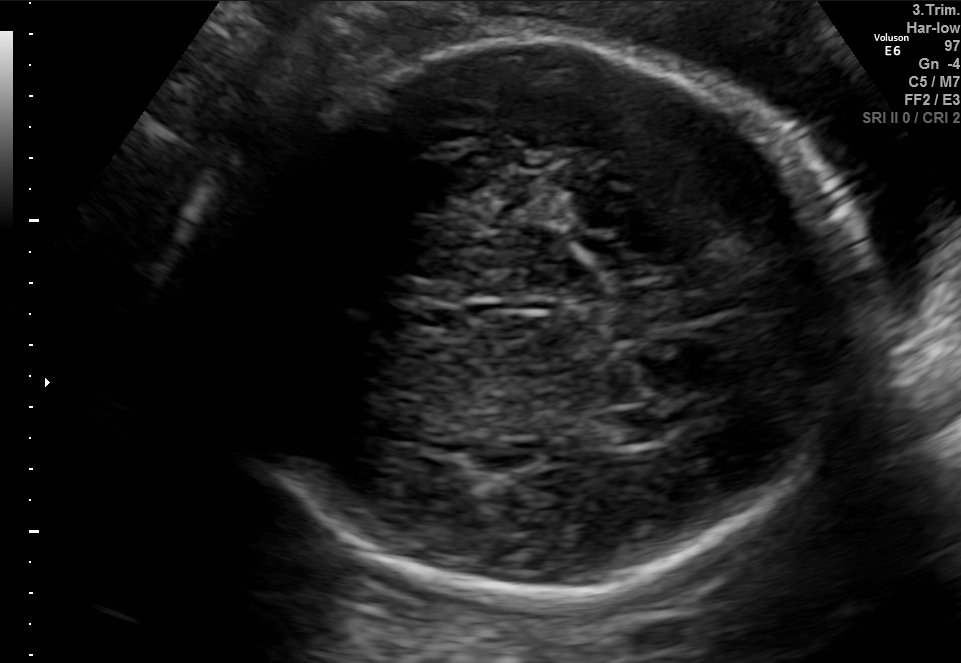
In this fetal brain, trans-thalamic plane, give bounding boxes for the head outline, cavum septum pellucidum (CSP), and lateral ventricle (LV), where visible.

Head: [221,34,858,597]
CSP: [404,306,468,330]
Lateral ventricle: [584,404,662,453]